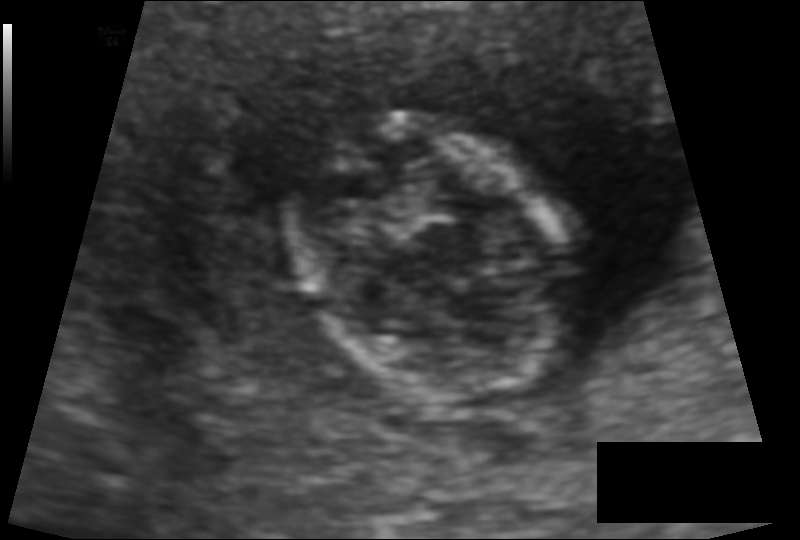
Fetal head ultrasound. Image width: 72.9 mm. Give [x1,y1,x2,y2] bounding boxes for each visible structure among: fetal head, CSP, LV.

Head: [277,120,585,395]